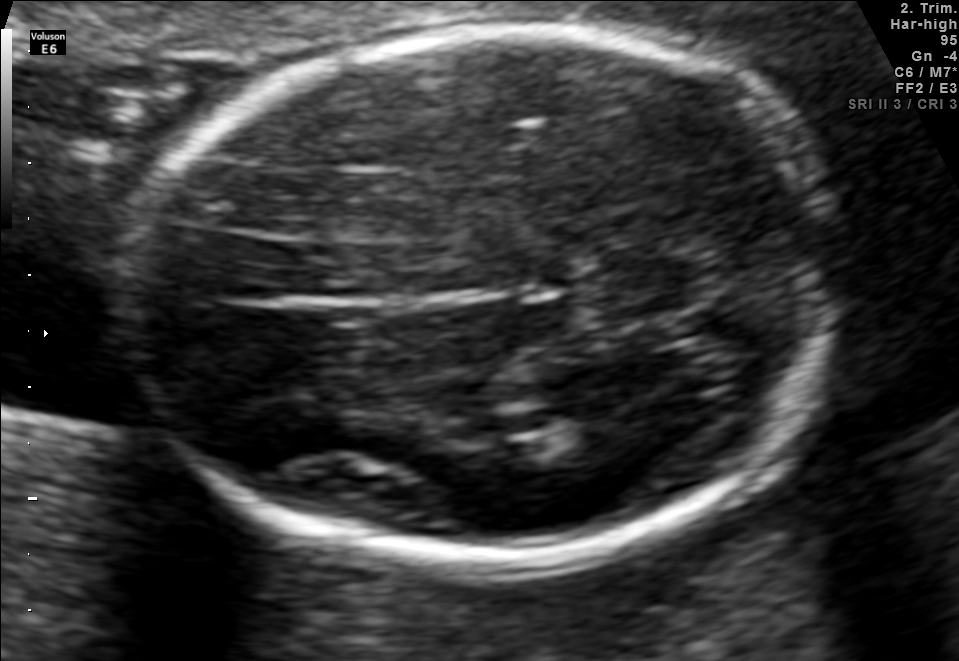
In this fetal brain, trans-thalamic plane, give bounding boxes for the head outline, cavum septum pellucidum (CSP), and lateral ventricle (LV), where visible.

Head: [127,30,838,577]